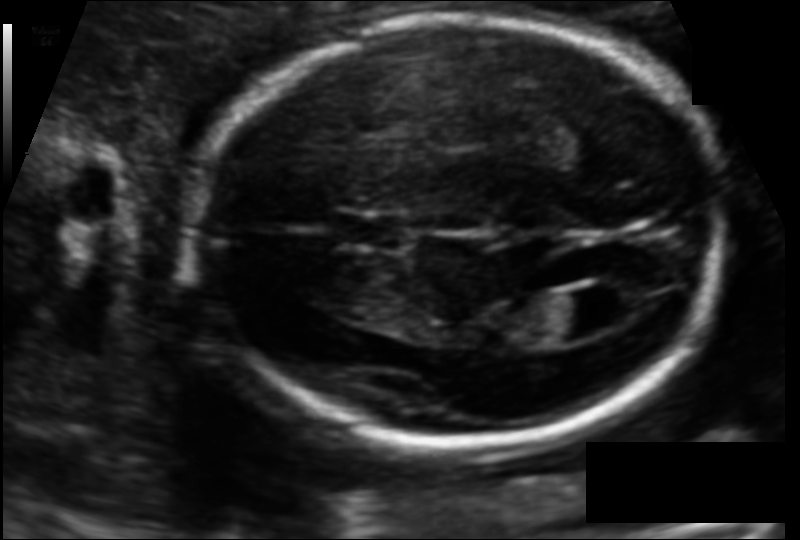
Fetal head ultrasound. Image width: 90.0 mm. Locate the fetal head.

Head: [195,16,718,446]